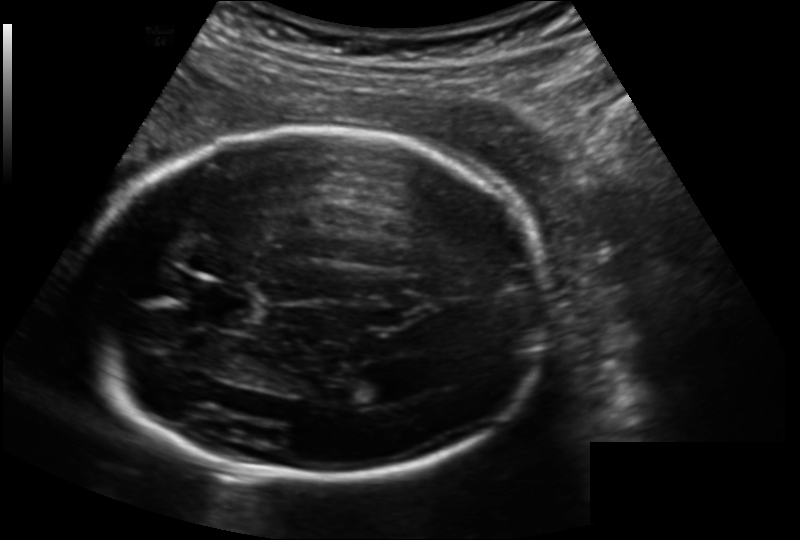
Fetal head ultrasound. Image width: 130.8 mm. Where is the fetal head?

Head bounding box: [78,131,551,481]